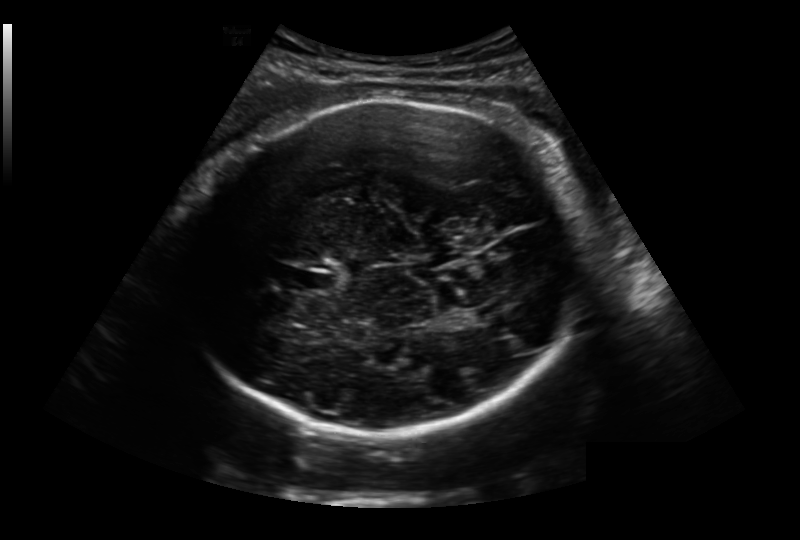
In this fetal head ultrasound, give the bounding box of the cavum septum pellucidum. Image width: 188.7 mm.

[296,267,340,296]